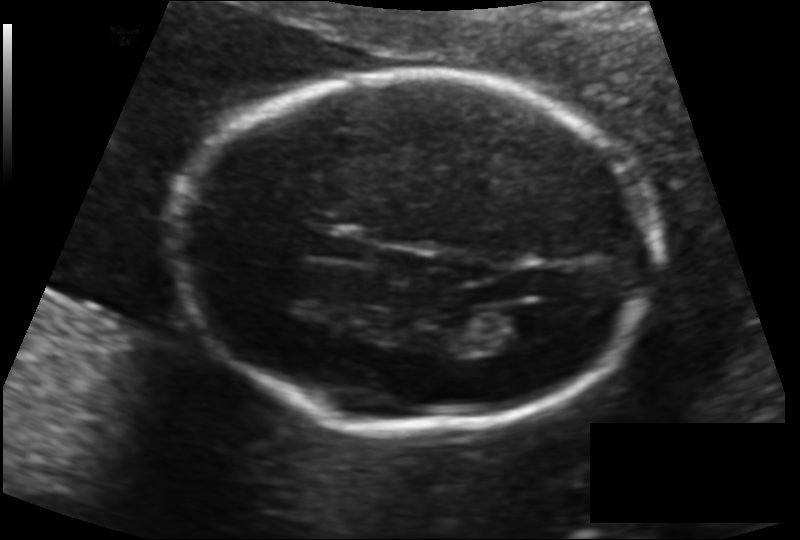
Fetal head ultrasound. Image width: 107.4 mm. Locate the lateral ventricle.

Lateral ventricle: [477,301,546,353]